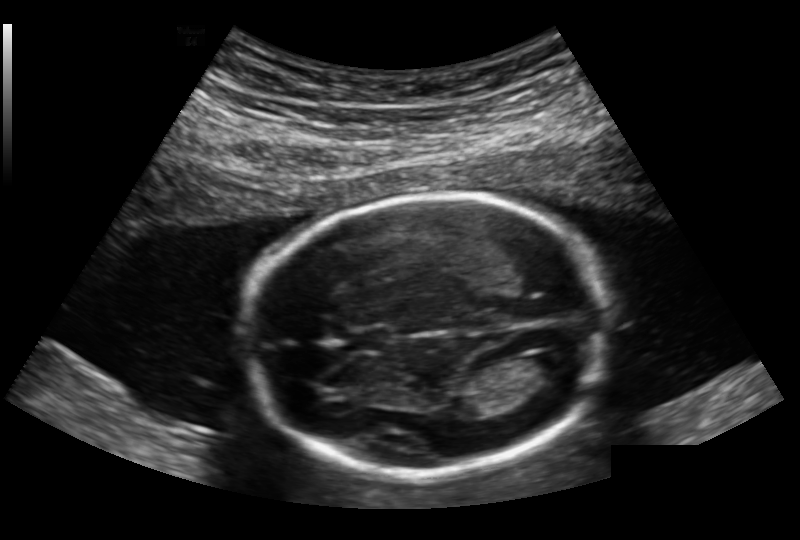
In this fetal head ultrasound, give the bounding box of the lateral ventricle. Image width: 134.4 mm.

[521,346,578,387]